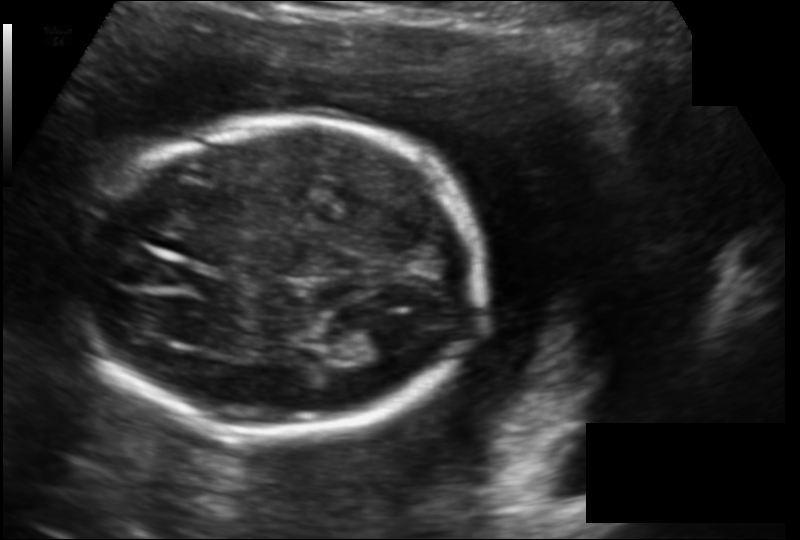
Fetal head ultrasound. Image width: 113.3 mm. Give [x1,y1,x2,y2] bounding boxes for each visible structure among: fetal head, CSP, LV.

Head: [75,119,481,434]
Lateral ventricle: [350,315,418,367]